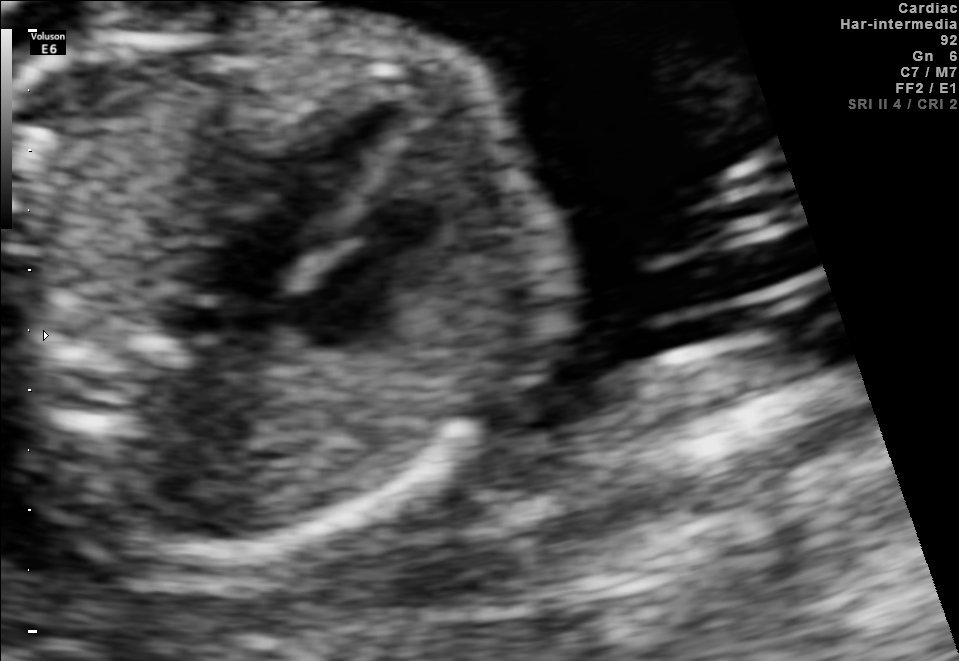
This is a 2D ultrasound frame. Does it show fetal abdomen, fetal brain, fetal femur, fetal thorax, maternal cervix, or other? If it's fetal brain and one of the three standard brain planes (trans-thalamic, trans-cerebellum, trans-ventricular), name which.

Fetal thorax